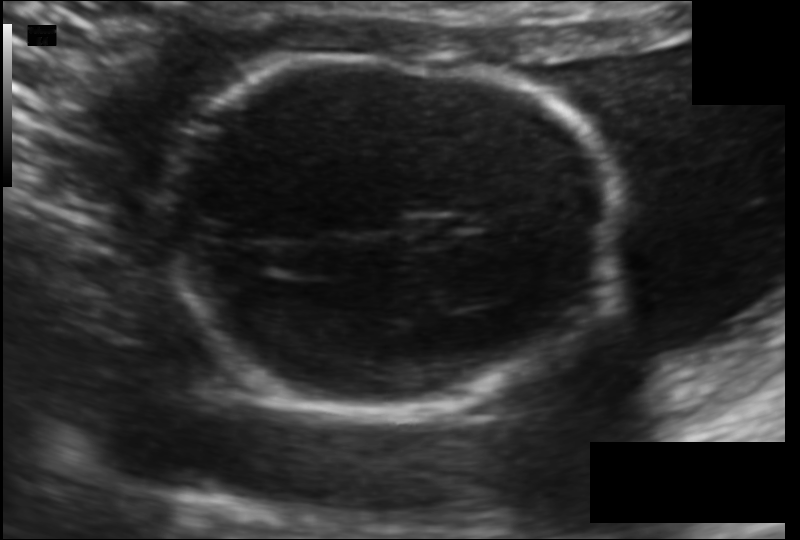
Fetal head ultrasound. Image width: 91.8 mm. Locate the fetal head and, if visible, the cavum septum pellucidum (CSP) and lateral ventricle (LV). Give bounding boxes as [x1,y1,x2,y2].

Head: [165,57,620,416]